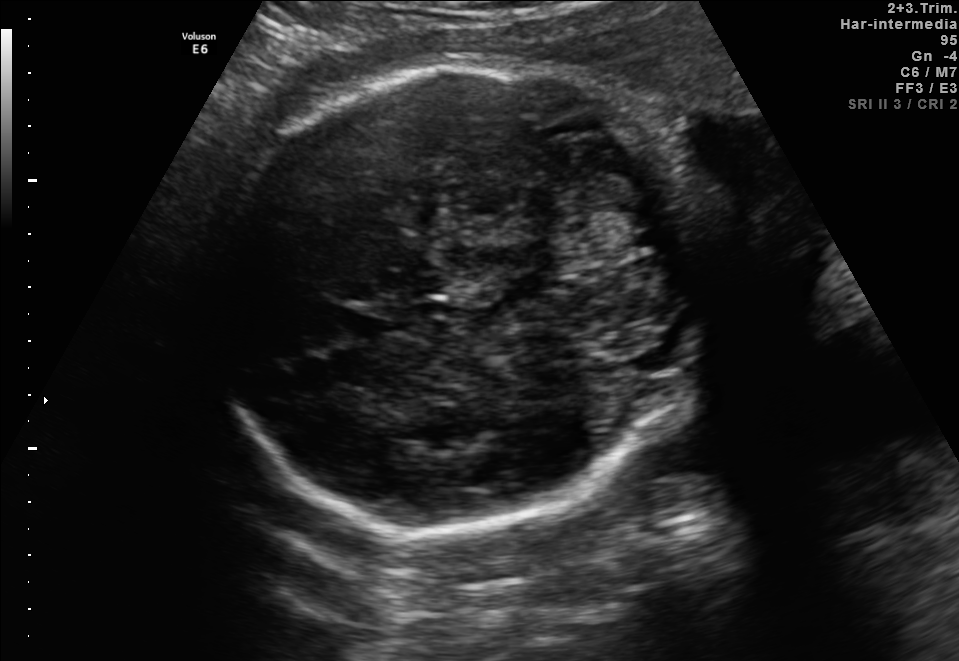
In this fetal brain, trans-cerebellum plane, give bounding boxes for the head outline, cavum septum pellucidum (CSP), and lateral ventricle (LV), where visible.

Head: [213,57,722,534]